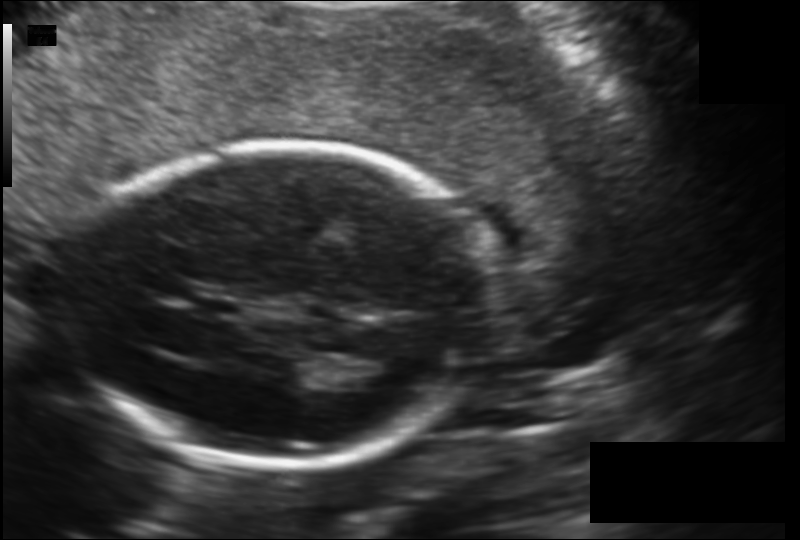
Fetal head ultrasound. Image width: 117.3 mm. Locate the fetal head and, if visible, the cavum septum pellucidum (CSP) and lateral ventricle (LV). Give bounding boxes as [x1,y1,x2,y2].

Head: [70,145,493,472]
CSP: [196,295,242,319]